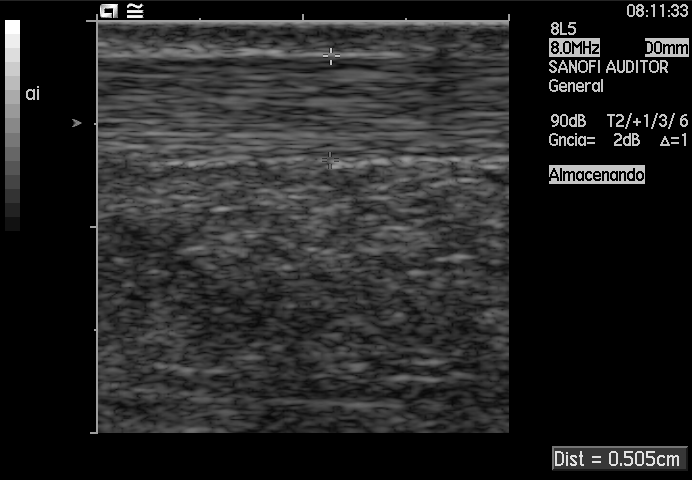
This is a 2D ultrasound frame. Does it show fetal abdomen, fetal brain, fetal femur, fetal thorax, maternal cervix, or other? If it's fetal brain and one of the three standard brain planes (trans-thalamic, trans-cerebellum, trans-ventricular), name which.

Other